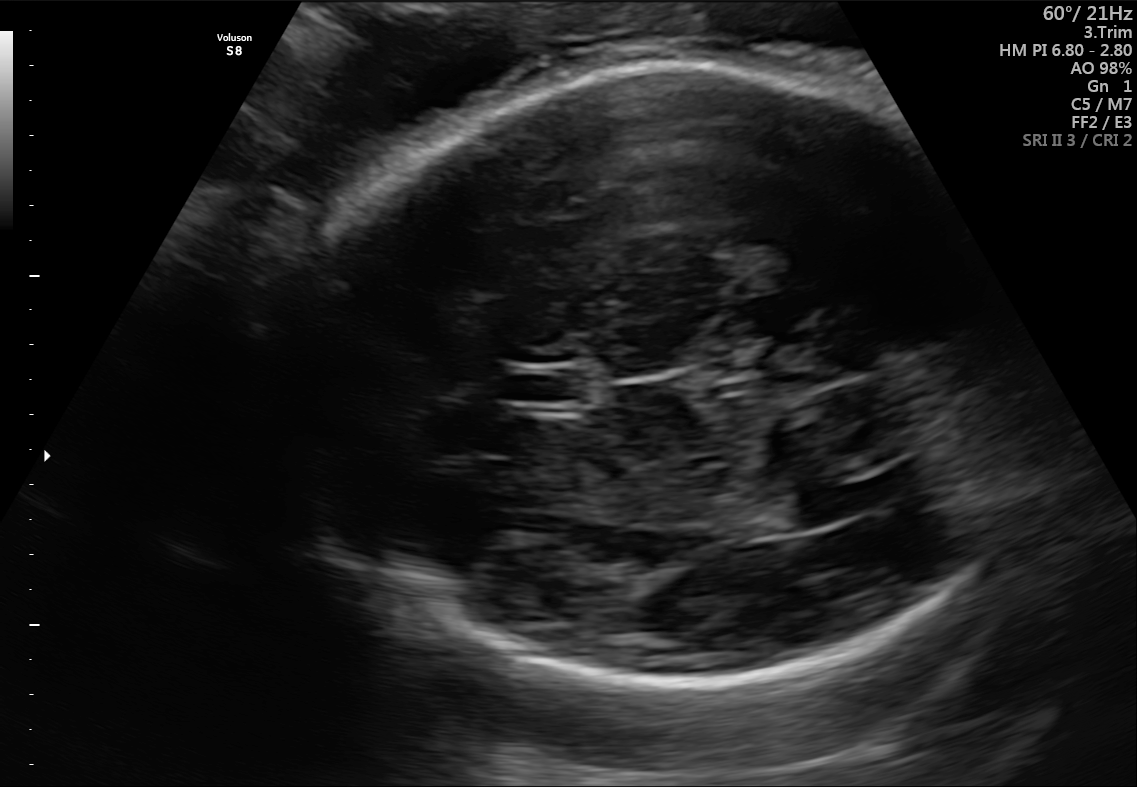
Identify the standard plane in this ultrasound image: fetal abdomen, fetal brain, fetal femur, fetal thorax, maternal cervix, or other. If it's fetal brain and one of the three standard brain planes (trans-thalamic, trans-cerebellum, trans-ventricular), name which.

Fetal brain (trans-thalamic plane)